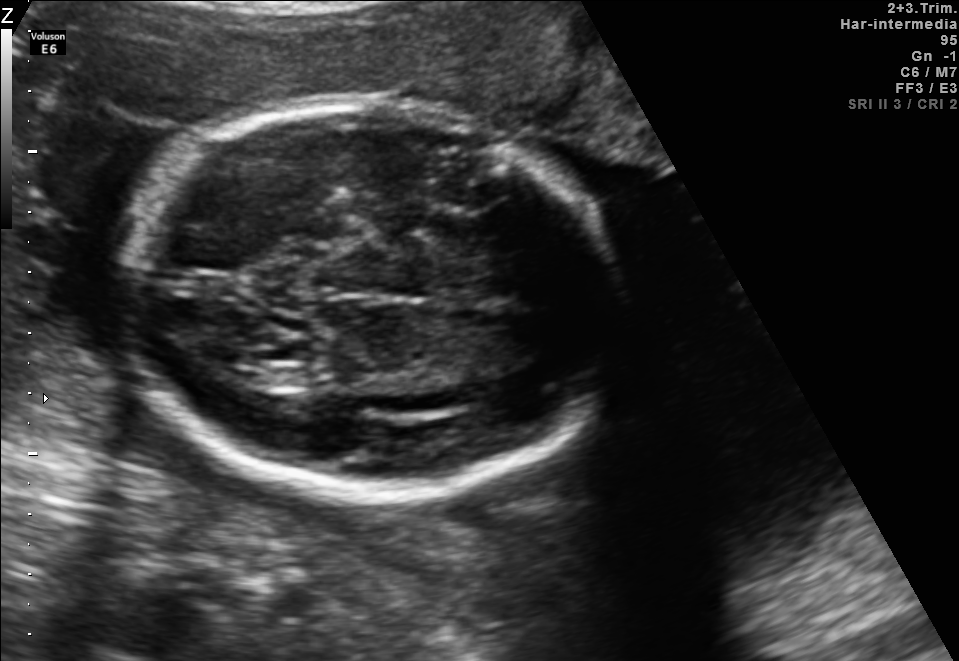
Fetal brain, trans-thalamic plane. Give [x1,y1,x2,y2] bounding boxes for each visible structure among: fetal head, CSP, LV.

Head: [118,103,615,498]
Lateral ventricle: [228,358,277,389]